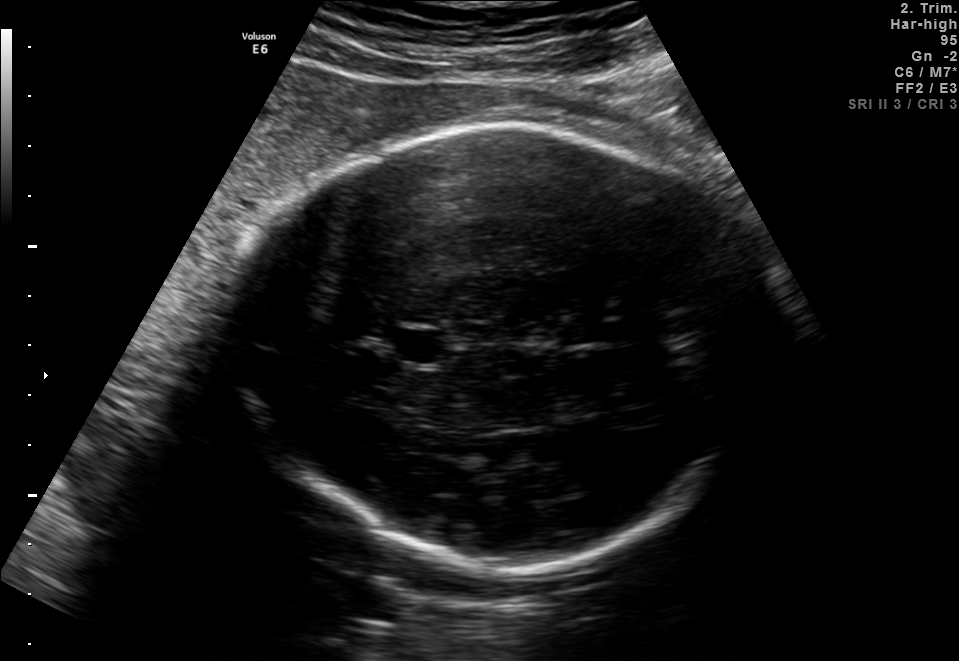
Fetal brain, trans-thalamic plane. Locate the fetal head and, if visible, the cavum septum pellucidum (CSP) and lateral ventricle (LV). Give bounding boxes as [x1,y1,x2,y2].

Head: [227,127,760,564]
CSP: [390,328,447,366]